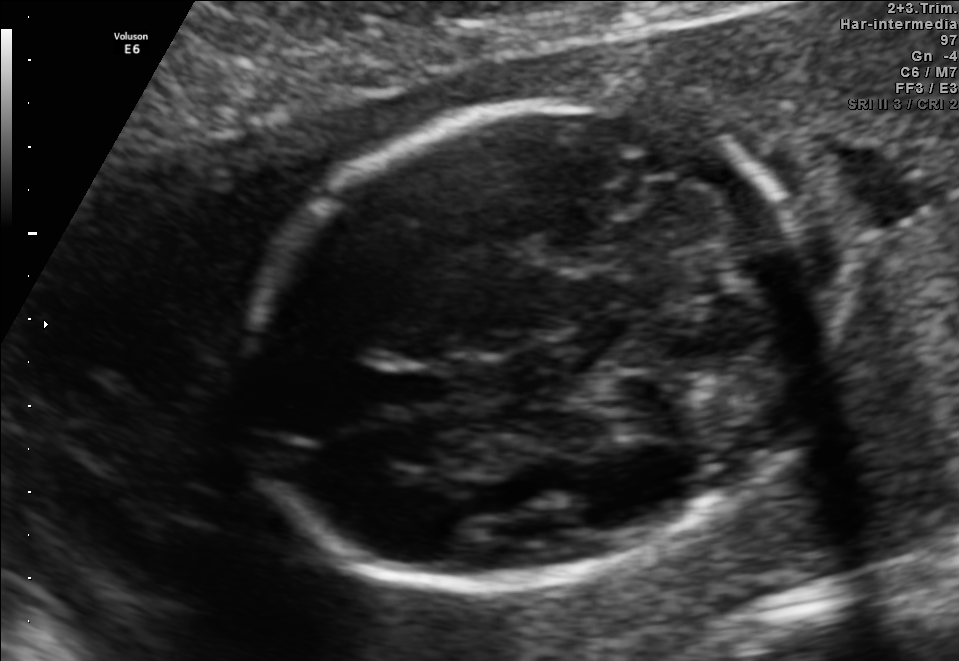
Fetal brain, trans-cerebellum plane. Give [x1,y1,x2,y2] bounding boxes for each visible structure among: fetal head, CSP, LV.

Head: [247,102,826,581]